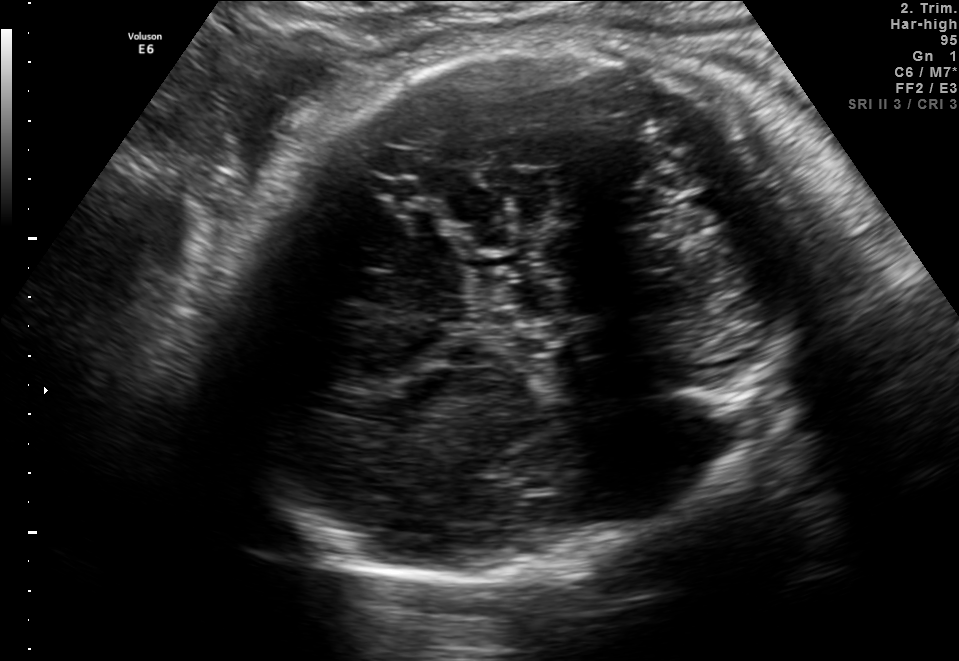
Classify this ultrasound image as one of these — fetal abdomen, fetal brain, fetal femur, fetal thorax, maternal cervix, or other. If it's fetal brain and one of the three standard brain planes (trans-thalamic, trans-cerebellum, trans-ventricular), name which.

Fetal brain (trans-thalamic plane)